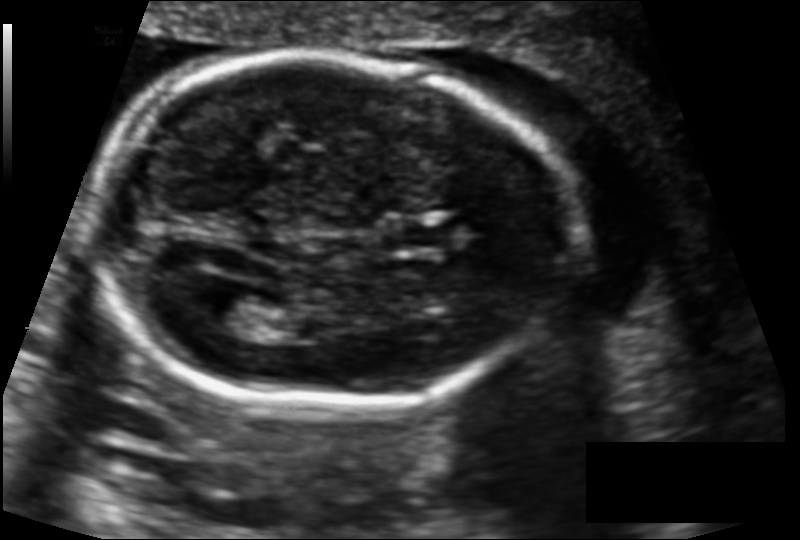
Fetal head ultrasound. Image width: 97.4 mm. Give [x1,y1,x2,y2] bounding boxes for each visible structure among: fetal head, CSP, LV.

Head: [91,55,576,407]
CSP: [382,218,452,251]
Lateral ventricle: [202,282,271,339]